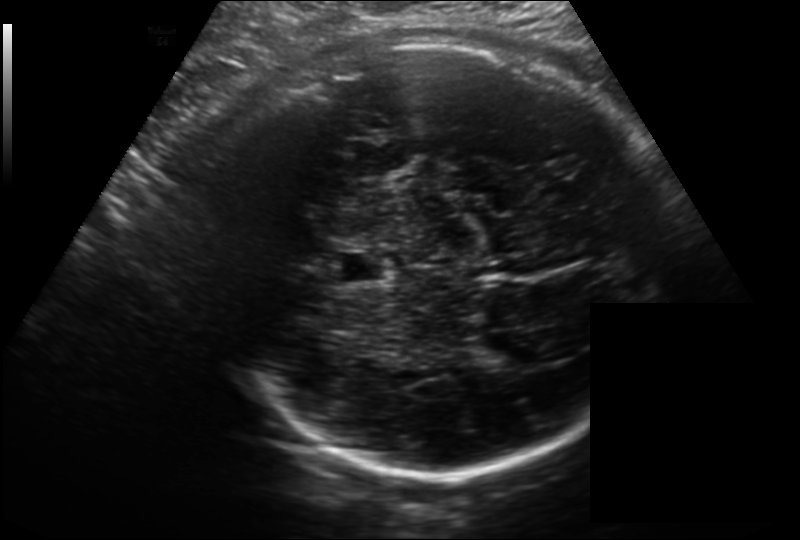
Measure the fetal head circumference shown in this ultrasound image. Image width: 171.5 mm.

Head circumference: 312.8 mm.